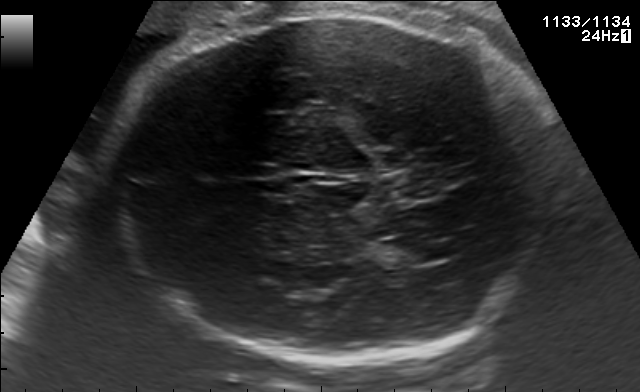
Fetal brain, trans-ventricular plane. Where is the fetal head?

Head bounding box: [108,11,565,365]